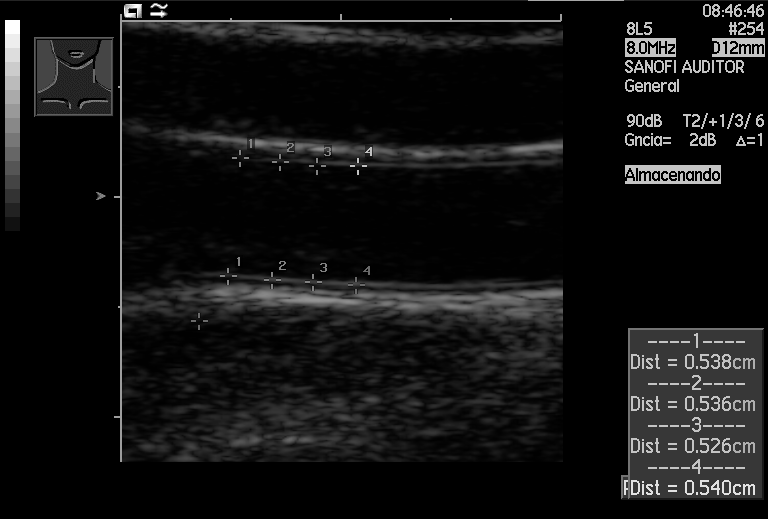
This is a 2D ultrasound frame. Does it show fetal abdomen, fetal brain, fetal femur, fetal thorax, maternal cervix, or other? If it's fetal brain and one of the three standard brain planes (trans-thalamic, trans-cerebellum, trans-ventricular), name which.

Other